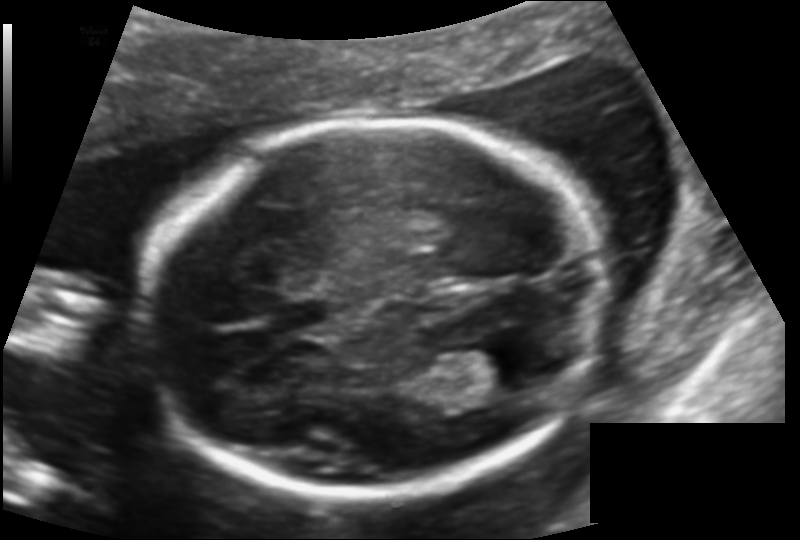
Fetal head ultrasound. Image width: 105.2 mm. Where is the cavum septum pellucidum?

CSP bounding box: [267,294,336,336]